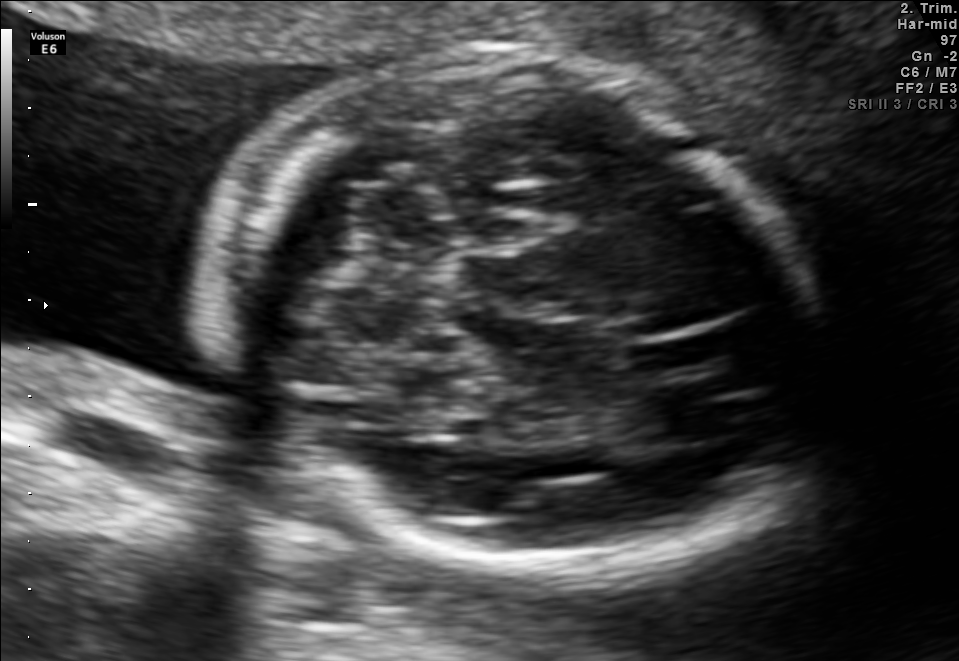
Fetal brain, trans-cerebellum plane. Locate the fetal head and, if visible, the cavum septum pellucidum (CSP) and lateral ventricle (LV). Give bounding boxes as [x1,y1,x2,y2].

Head: [217,54,822,581]